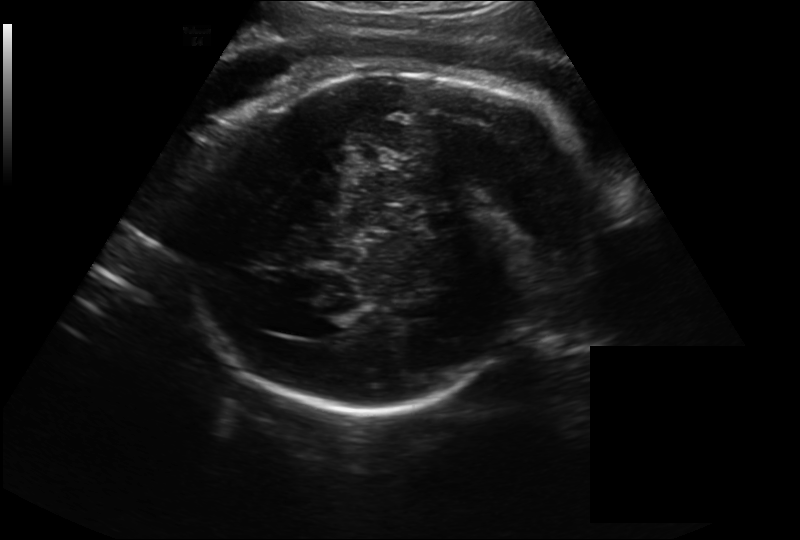
In this fetal head ultrasound, give the bounding box of the fetal head. Image width: 209.3 mm.

[194,65,585,408]